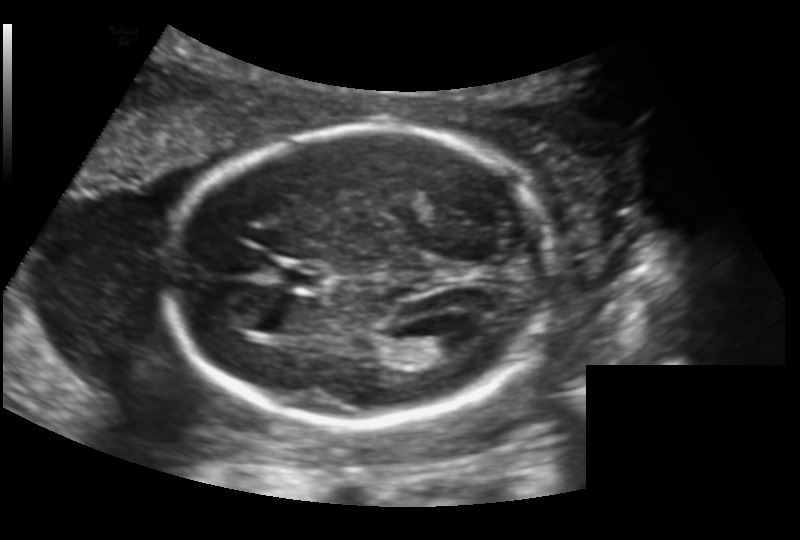
Fetal head ultrasound. Image width: 125.0 mm. Where is the cavum septum pellucidum?

CSP bounding box: [272,258,329,295]